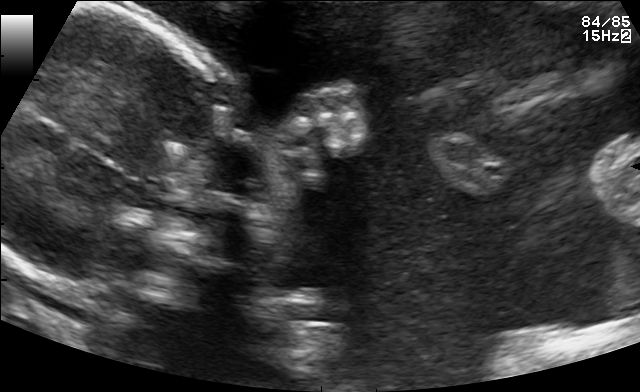
Classify this ultrasound image as one of these — fetal abdomen, fetal brain, fetal femur, fetal thorax, maternal cervix, or other. If it's fetal brain and one of the three standard brain planes (trans-thalamic, trans-cerebellum, trans-ventricular), name which.

Other